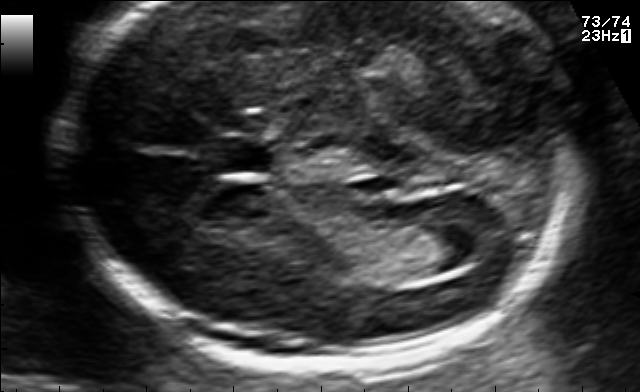
Fetal brain, trans-ventricular plane. Where is the cavum septum pellucidum?

CSP bounding box: [201,138,287,172]